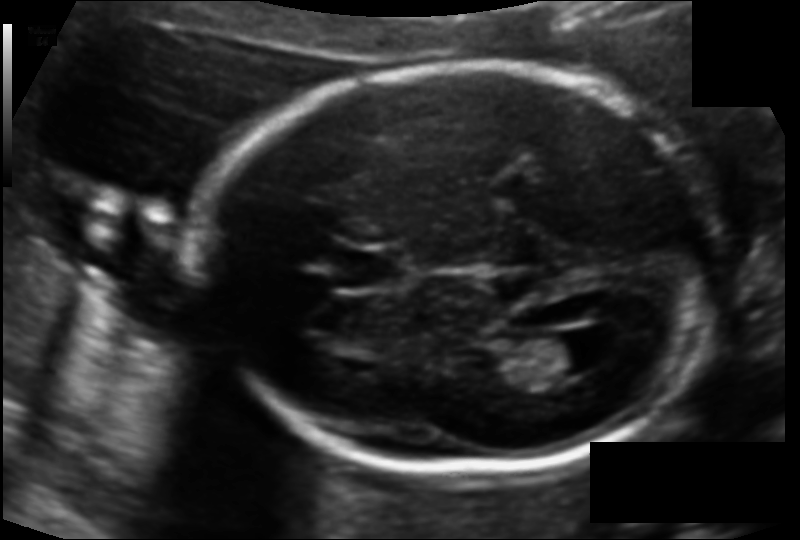
Fetal head ultrasound. Image width: 94.2 mm. Locate the fetal head.

Head: [208,65,714,469]